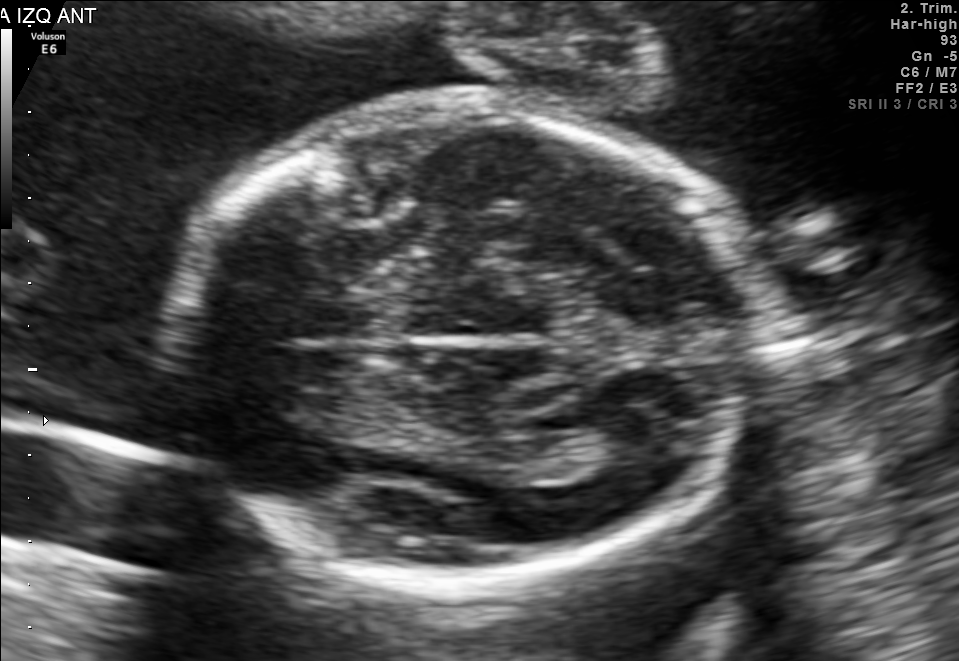
Fetal brain, trans-thalamic plane. Locate the lateral ventricle.

Lateral ventricle: [559,422,657,480]